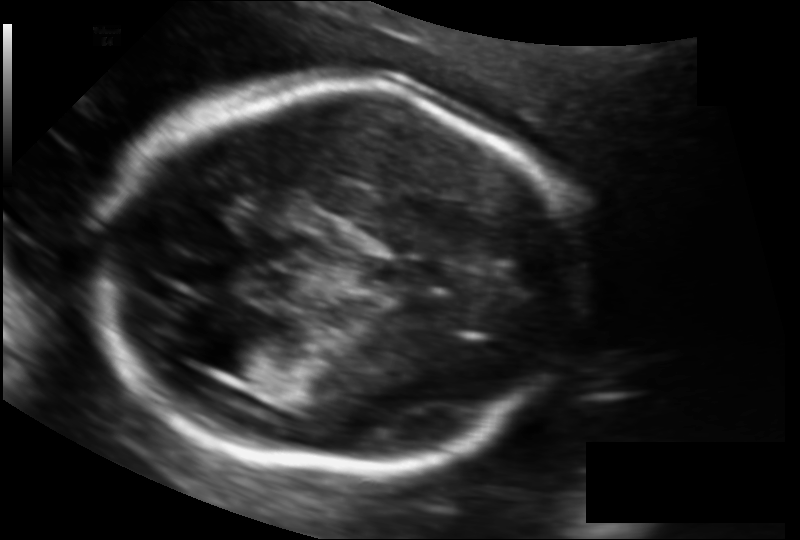
Fetal head ultrasound. Image width: 96.6 mm. Locate the fetal head.

Head: [92,80,581,468]